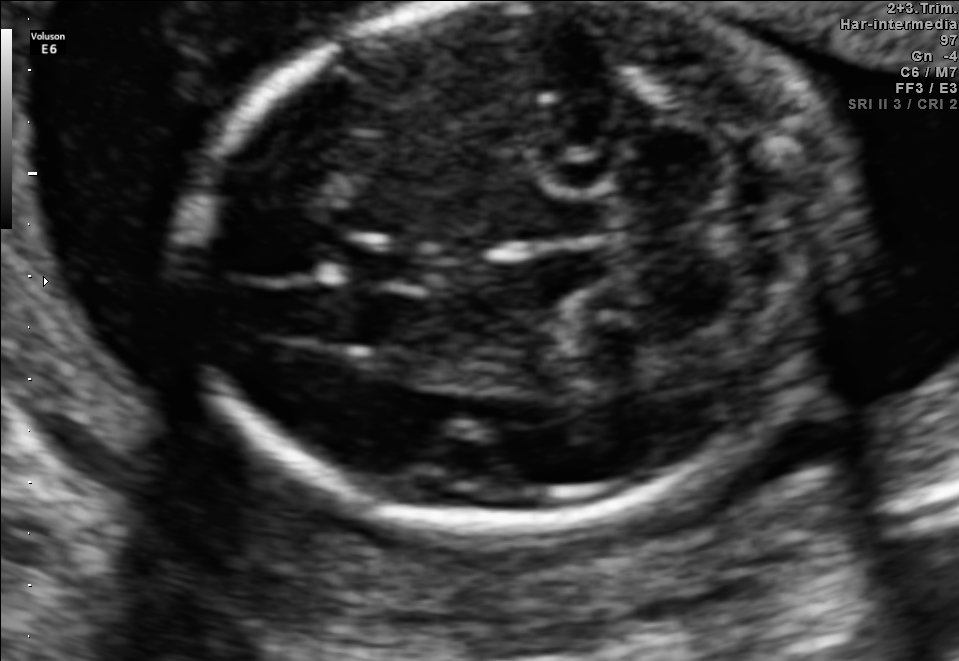
In this fetal brain, trans-cerebellum plane, give the bounding box of the fetal head.

[181,6,850,517]